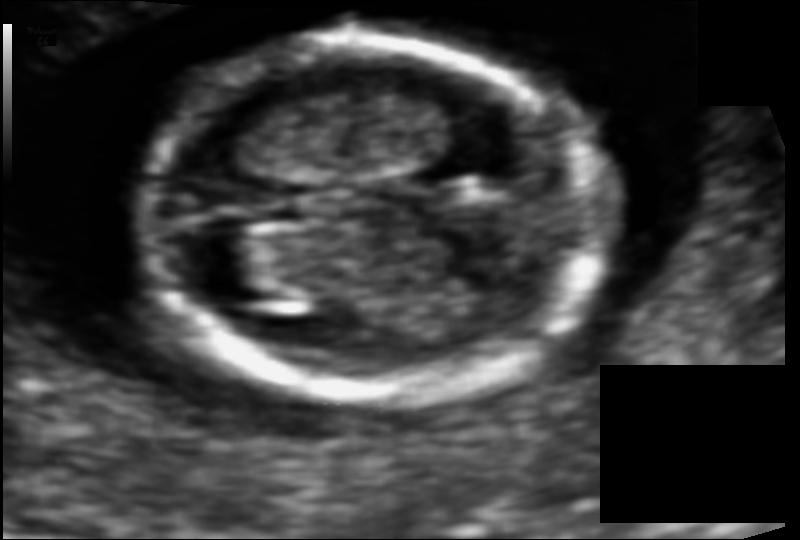
Estimate the fetal head circumference from this 2D ultrasound. Image width: 59.6 mm.

Head circumference: 99.4 mm.